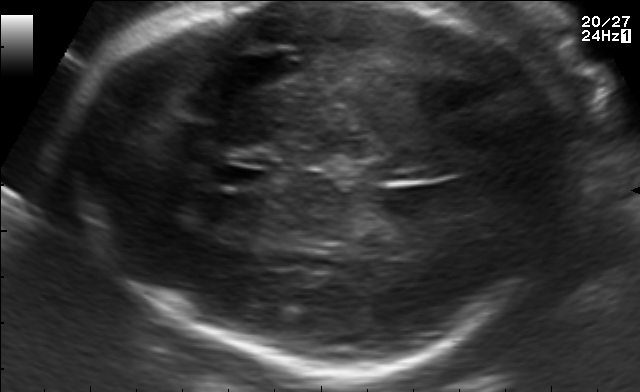
Fetal brain, trans-thalamic plane. Locate the fetal head and, if visible, the cavum septum pellucidum (CSP) and lateral ventricle (LV). Give bounding boxes as [x1,y1,x2,y2].

Head: [46,4,561,362]
CSP: [215,164,267,190]